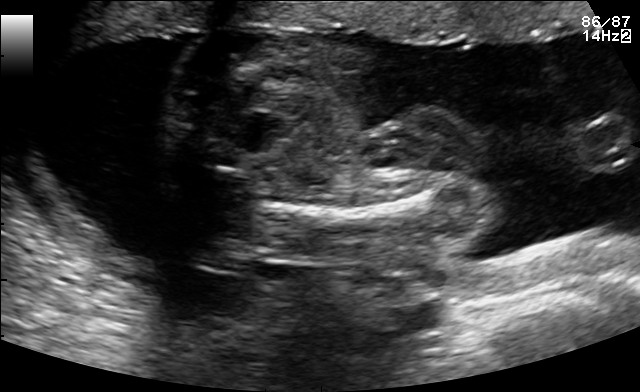
Identify the standard plane in this ultrasound image: fetal abdomen, fetal brain, fetal femur, fetal thorax, maternal cervix, or other. If it's fetal brain and one of the three standard brain planes (trans-thalamic, trans-cerebellum, trans-ventricular), name which.

Fetal femur